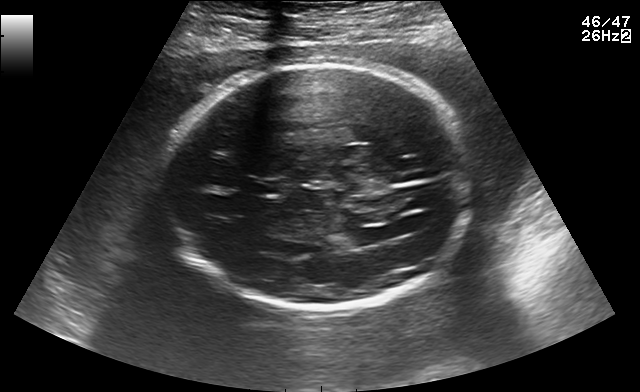
In this fetal brain, trans-ventricular plane, give bounding boxes for the head outline, cavum septum pellucidum (CSP), and lateral ventricle (LV), where visible.

Head: [160,59,476,317]
CSP: [244,177,291,198]
Lateral ventricle: [341,227,380,250]